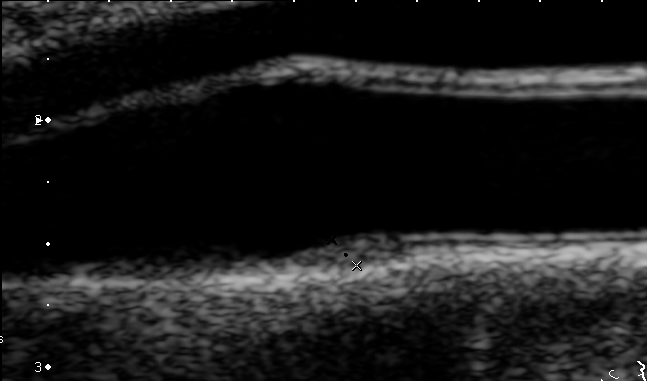
Which standard ultrasound plane is shown: fetal abdomen, fetal brain, fetal femur, fetal thorax, maternal cervix, or other? If it's fetal brain and one of the three standard brain planes (trans-thalamic, trans-cerebellum, trans-ventricular), name which.

Other